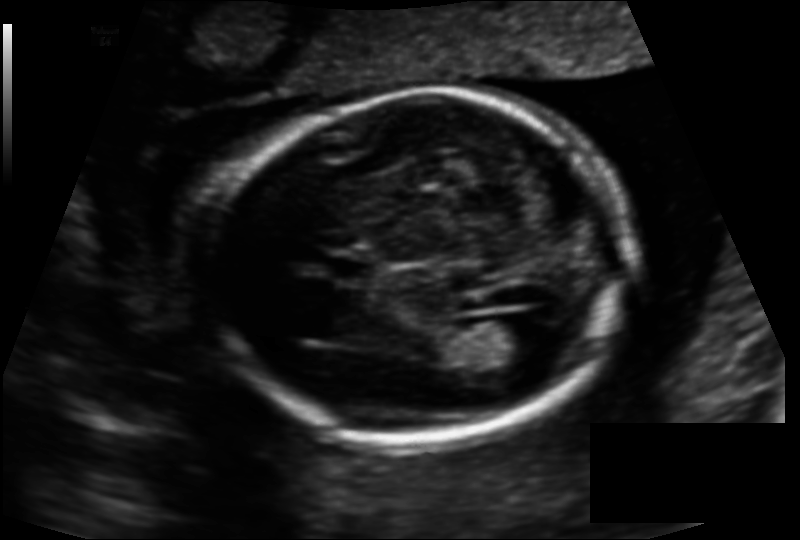
Fetal head ultrasound. Image width: 107.3 mm. Where is the fetal head?

Head bounding box: [205,93,628,444]